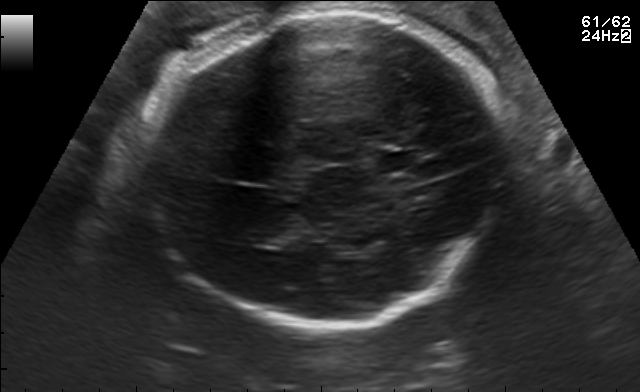
Fetal brain, trans-thalamic plane. Where is the fetal head?

Head bounding box: [137,12,505,326]